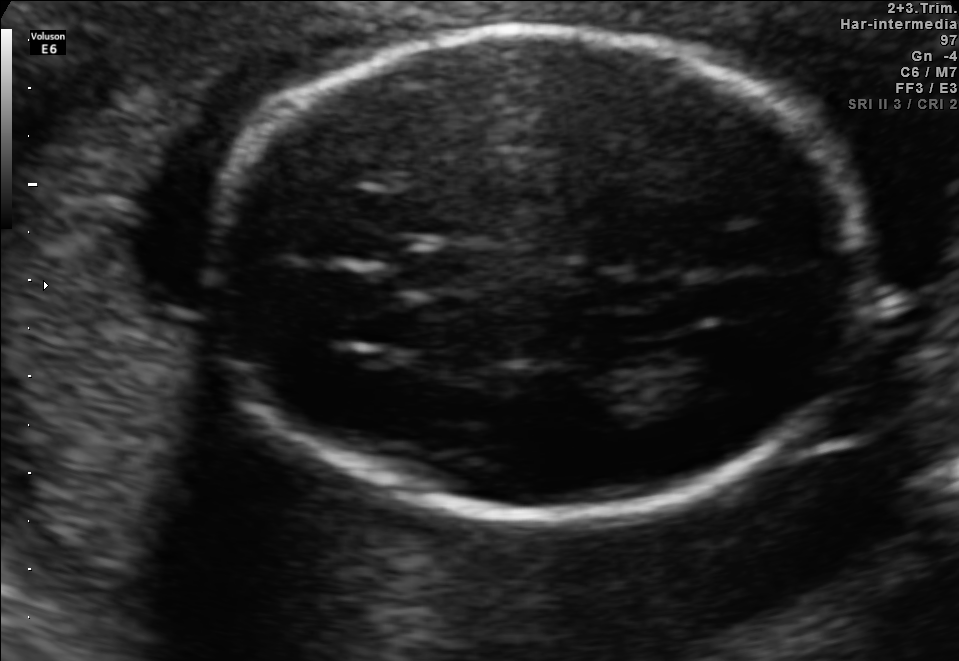
In this fetal brain, trans-thalamic plane, give bounding boxes for the head outline, cavum septum pellucidum (CSP), and lateral ventricle (LV), where visible.

Head: [211,31,862,516]
CSP: [398,246,483,295]